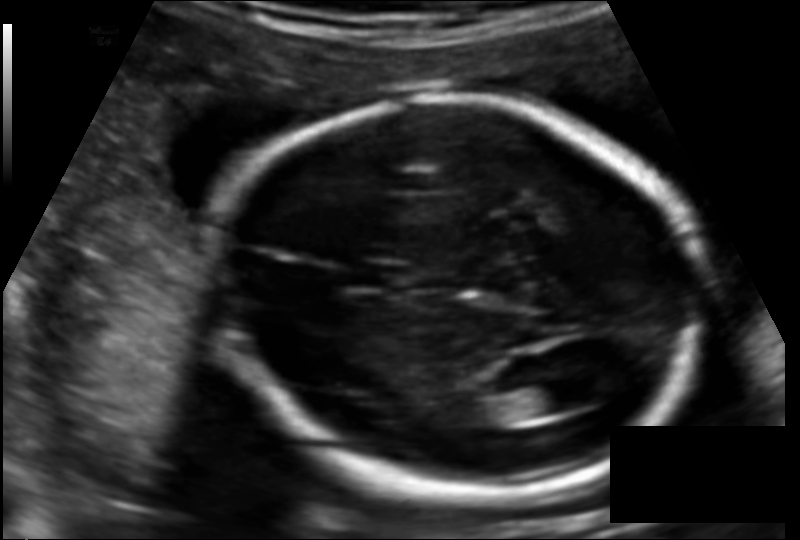
Estimate the fetal head circumference from this 2D ultrasound. Image width: 99.4 mm.

Head circumference: 178.5 mm.